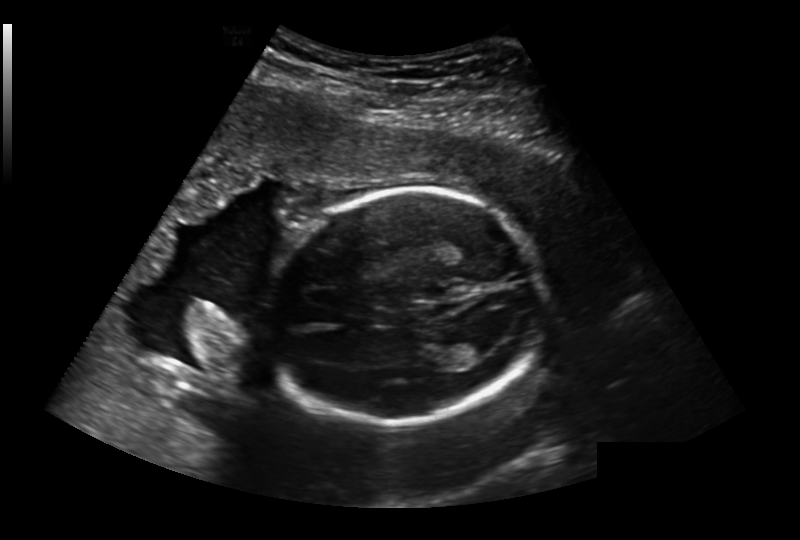
What is the fetal head circumference? Image width is 188.7 mm.

193.1 mm